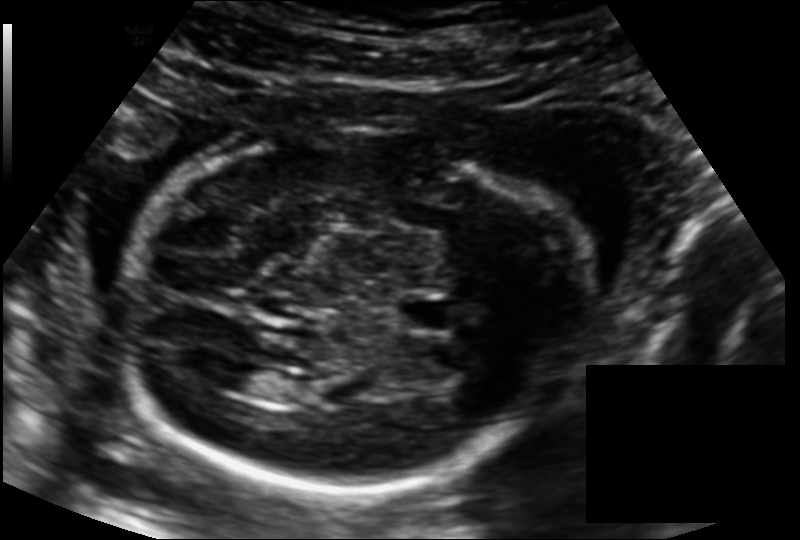
In this fetal head ultrasound, give the bounding box of the cavum septum pellucidum. Image width: 111.3 mm.

[400,298,453,331]